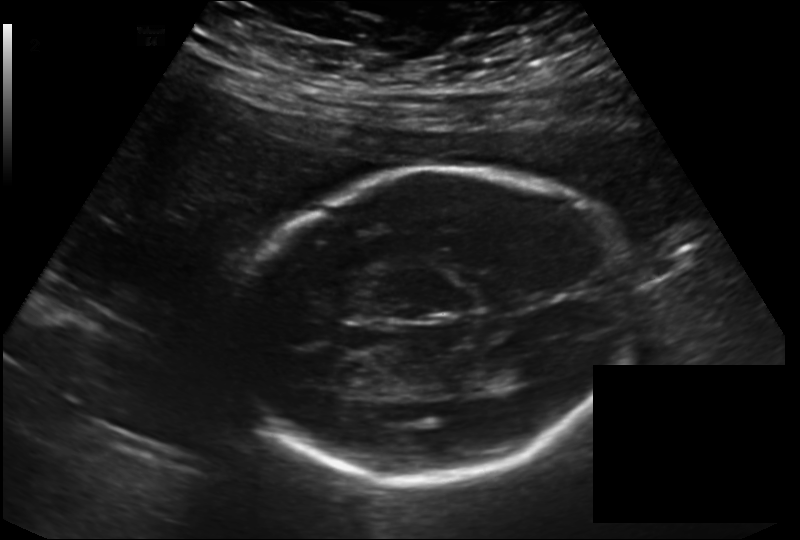
Estimate the fetal head circumference from this 2D ultrasound. Image width: 158.6 mm.

Head circumference: 234.0 mm.